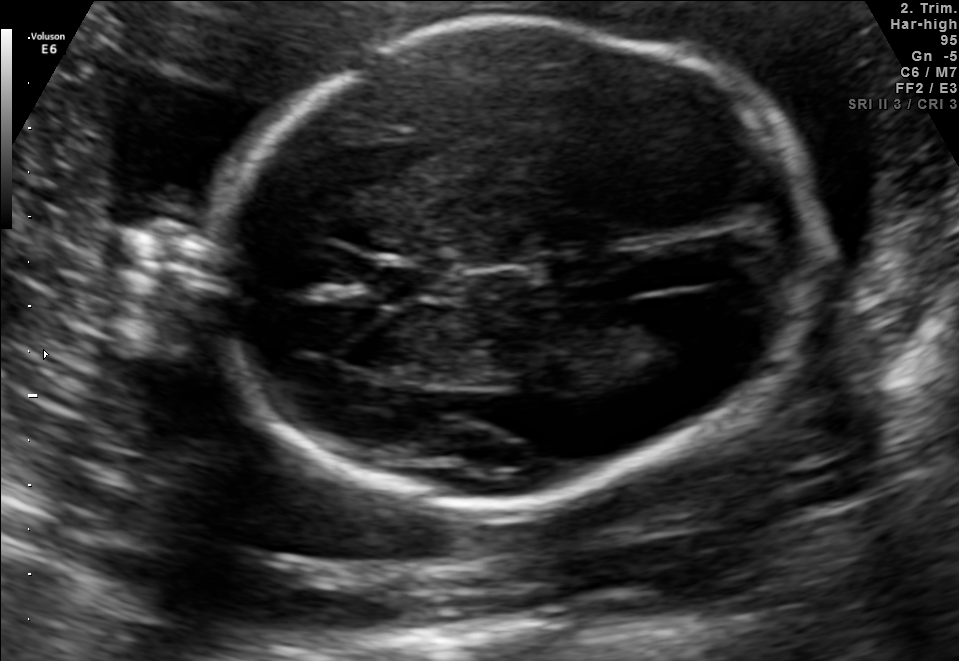
In this fetal brain, trans-ventricular plane, give bounding boxes for the head outline, cavum septum pellucidum (CSP), and lateral ventricle (LV), where visible.

Head: [197,8,826,521]
CSP: [373,258,463,299]